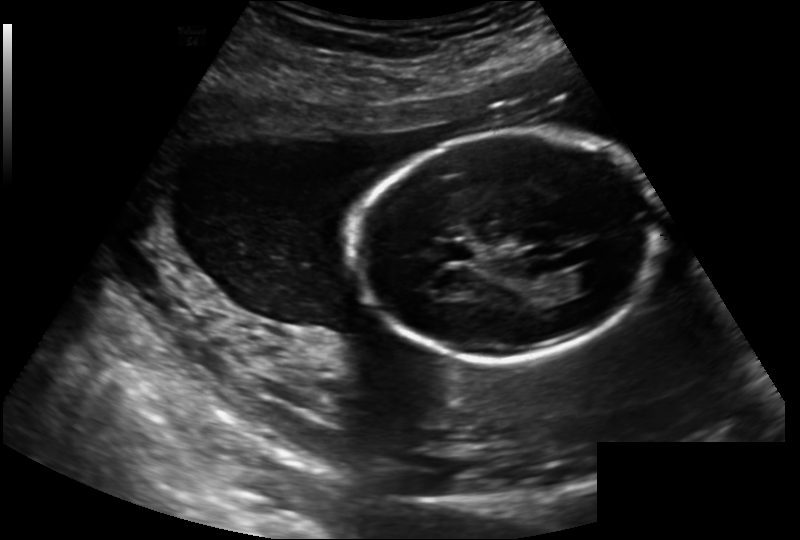
Fetal head ultrasound. Image width: 161.7 mm. Give [x1,y1,x2,y2] bounding boxes for each visible structure among: fetal head, CSP, LV.

Head: [354,131,665,359]
CSP: [431,237,475,265]
Lateral ventricle: [559,262,606,298]